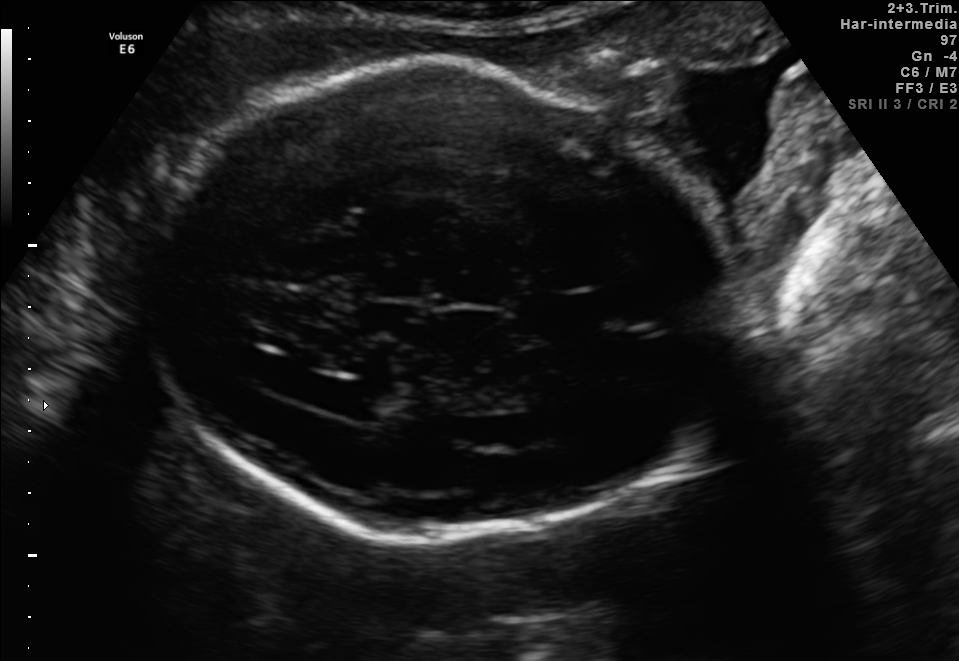
In this fetal brain, trans-ventricular plane, give the bounding box of the fetal head.

[125,53,758,554]